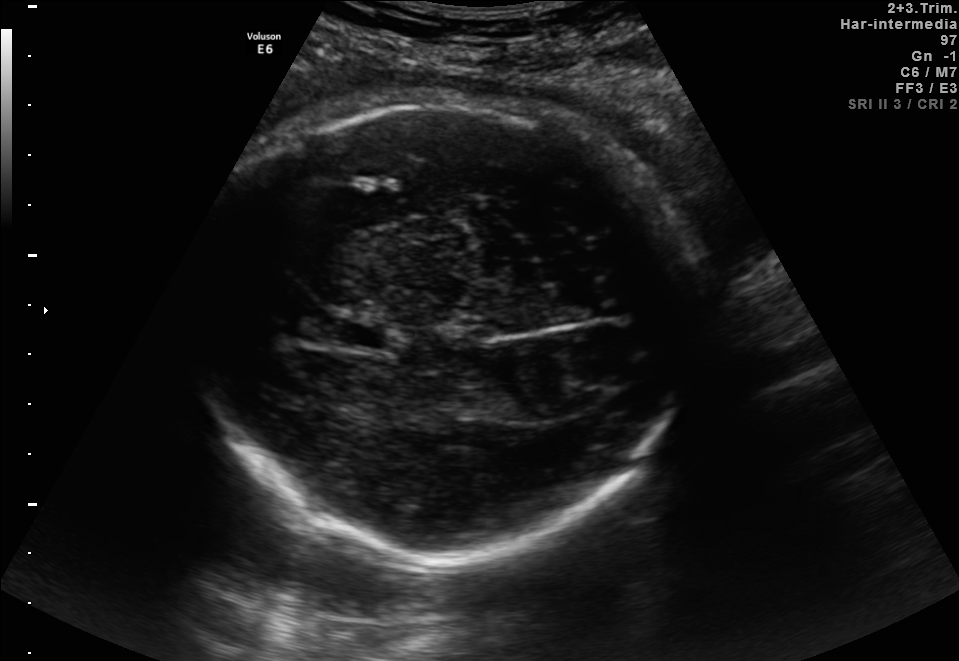
Fetal brain, trans-thalamic plane. Where is the cavum septum pellucidum?

CSP bounding box: [334,318,388,350]